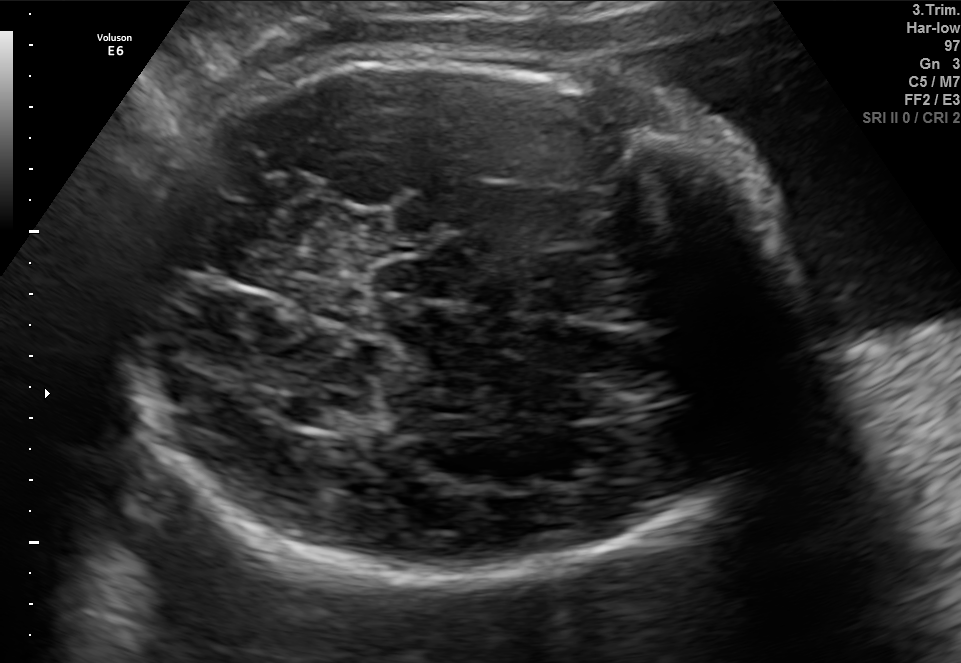
In this fetal brain, trans-thalamic plane, give the bounding box of the fetal head.

[107,45,804,584]